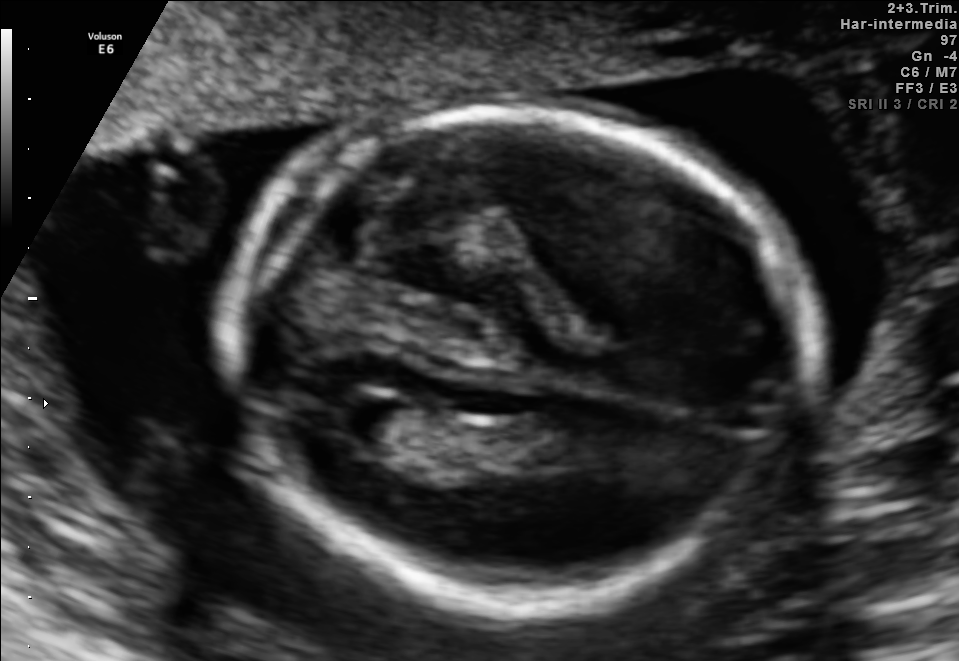
Fetal brain, trans-ventricular plane. Where is the lateral ventricle?

Lateral ventricle bounding box: [327,386,409,450]